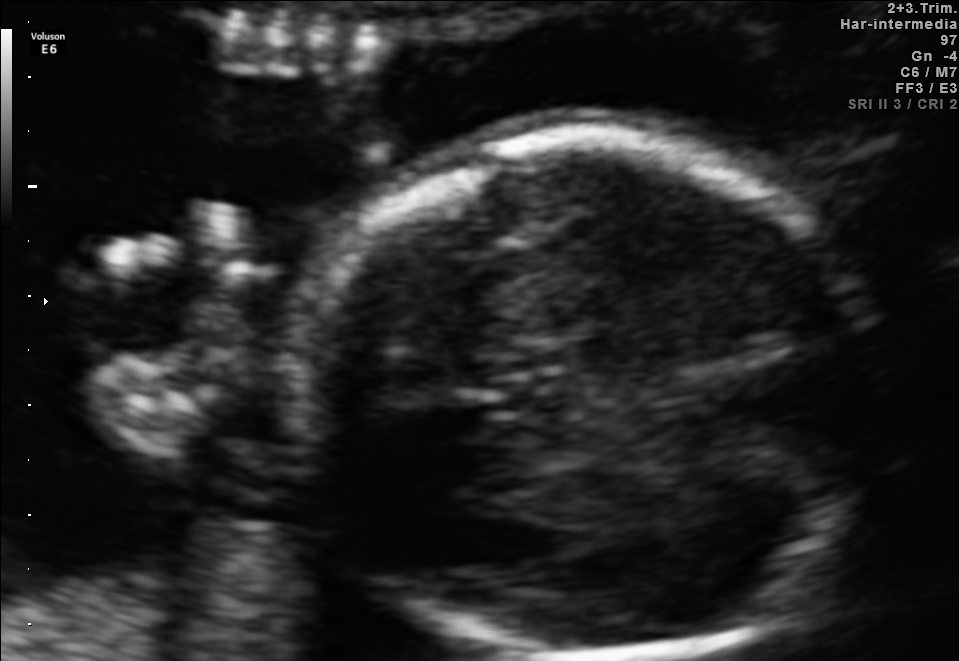
Which standard ultrasound plane is shown: fetal abdomen, fetal brain, fetal femur, fetal thorax, maternal cervix, or other? If it's fetal brain and one of the three standard brain planes (trans-thalamic, trans-cerebellum, trans-ventricular), name which.

Other